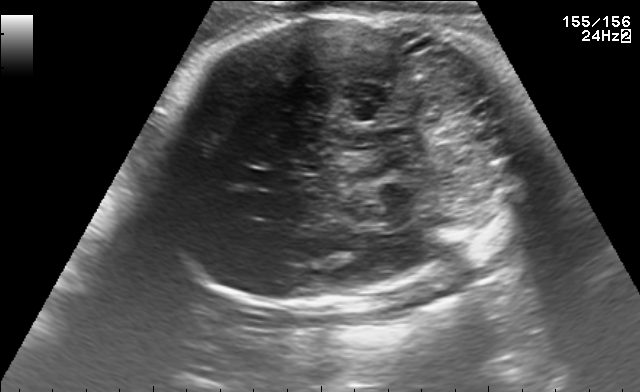
In this fetal brain, trans-cerebellum plane, give the bounding box of the fetal head.

[147,8,526,306]